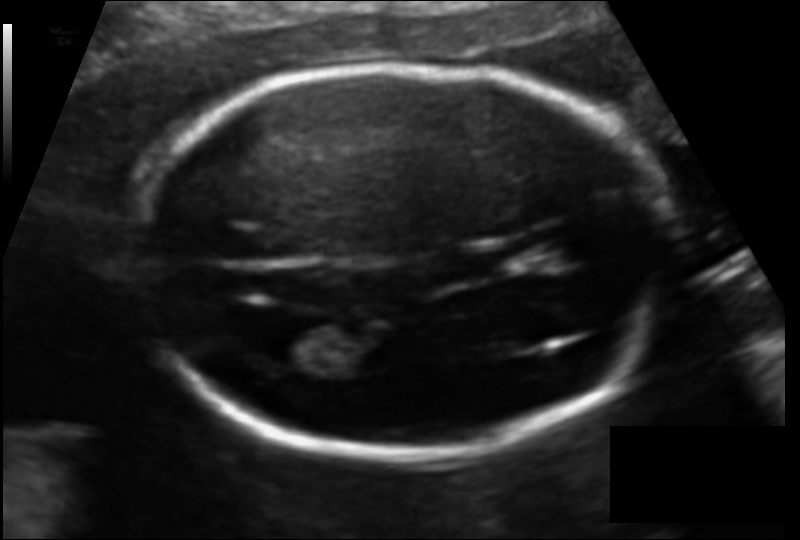
Fetal head ultrasound. Image width: 87.6 mm. Locate the fetal head.

Head: [132,65,675,454]